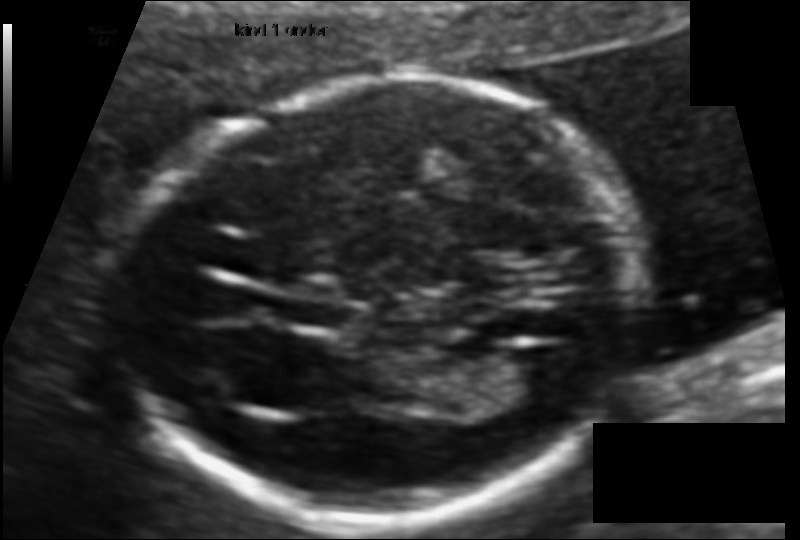
In this fetal head ultrasound, give the bounding box of the fetal head. Image width: 75.7 mm.

[122,82,638,520]